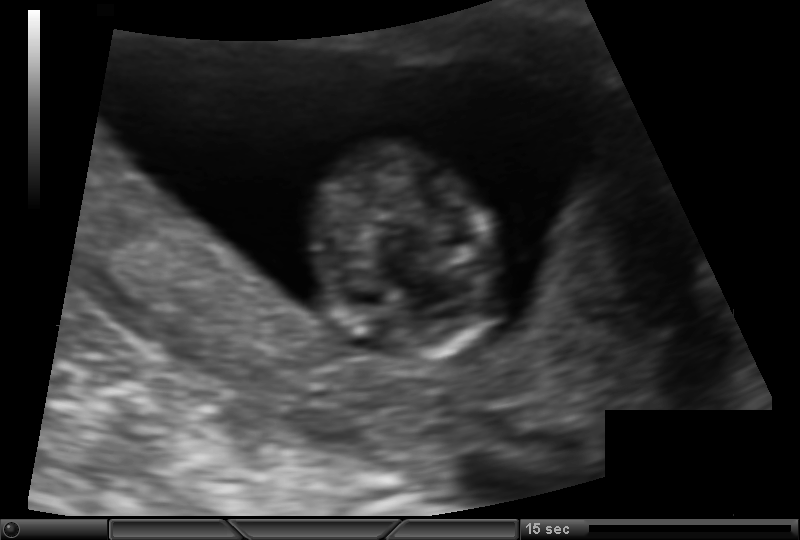
Fetal head ultrasound. Image width: 84.2 mm. Locate the fetal head.

Head: [309,142,502,364]